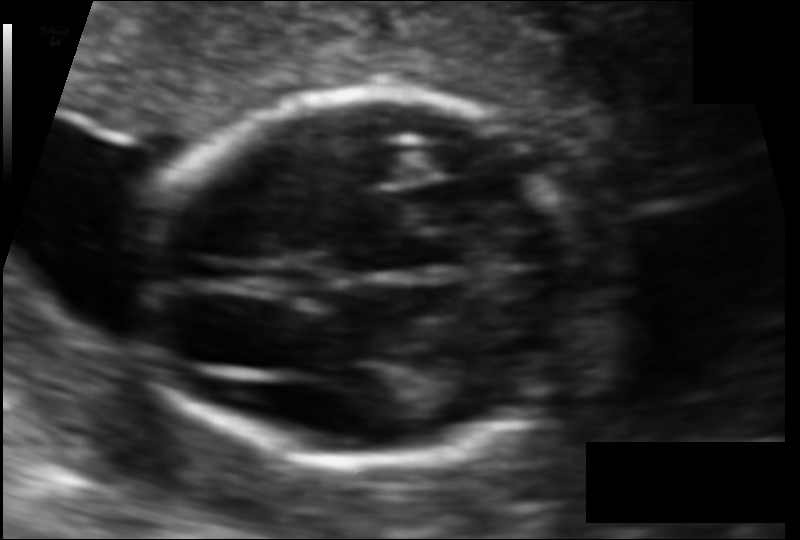
Measure the fetal head circumference shown in this ultrasound image. Image width: 70.1 mm.

Head circumference: 118.2 mm.